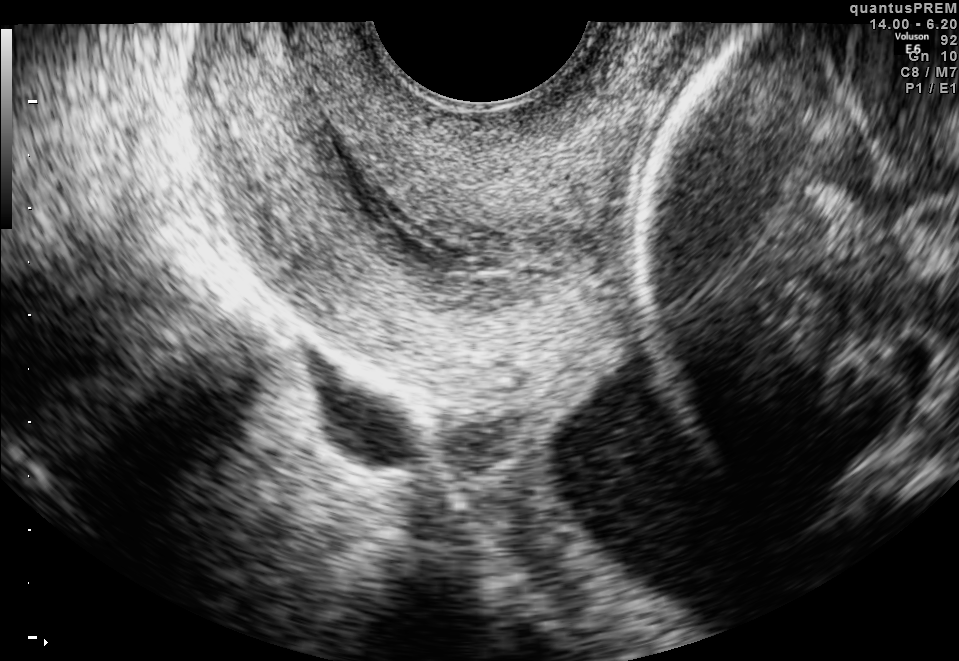
This is a 2D ultrasound frame. Does it show fetal abdomen, fetal brain, fetal femur, fetal thorax, maternal cervix, or other? If it's fetal brain and one of the three standard brain planes (trans-thalamic, trans-cerebellum, trans-ventricular), name which.

Maternal cervix